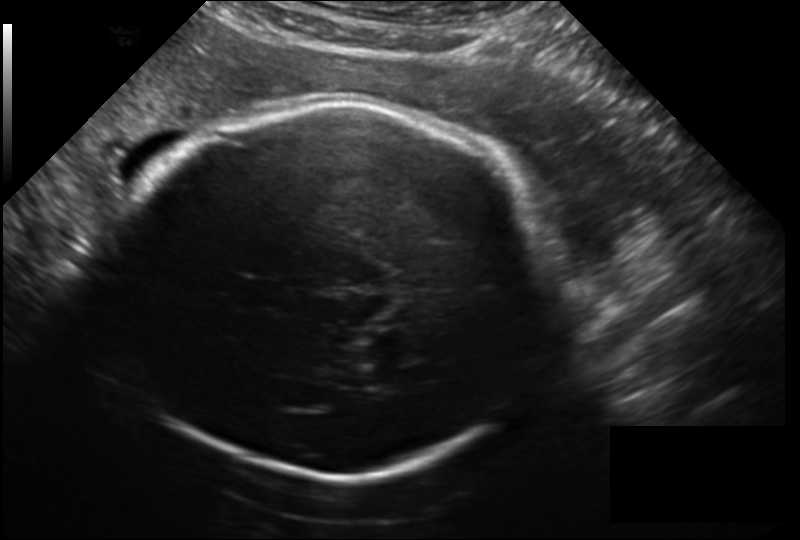
Estimate the fetal head circumference from this 2D ultrasound.

Head circumference: 279.2 mm (image width 167.3 mm).